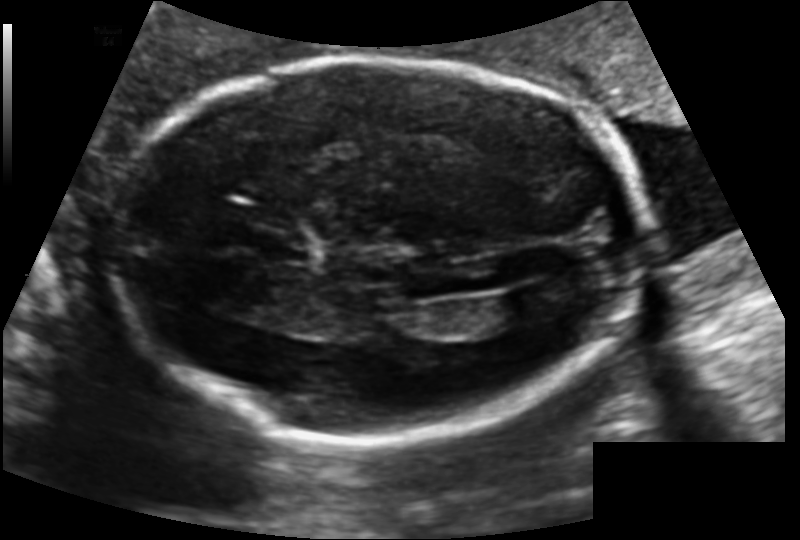
Estimate the fetal head circumference from this 2D ultrasound.

Head circumference: 198.7 mm (image width 105.0 mm).